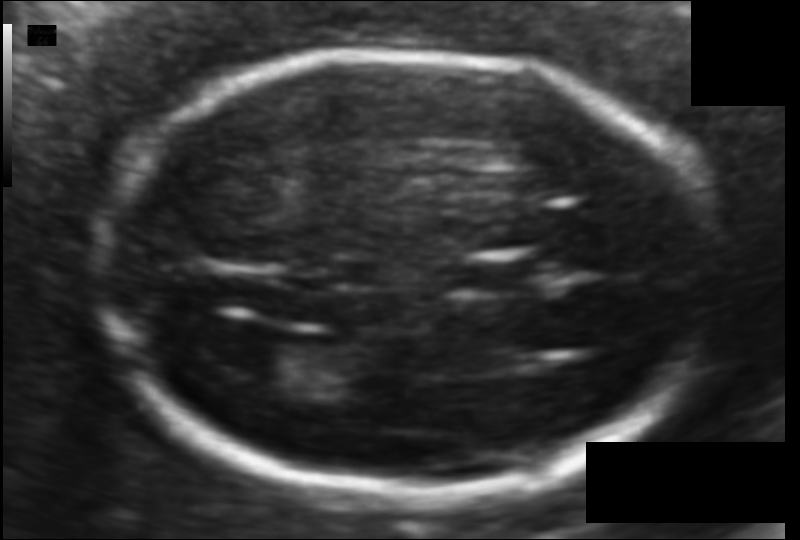
Fetal head ultrasound. Image width: 75.4 mm. Locate the lateral ventricle.

Lateral ventricle: [222,337,312,390]